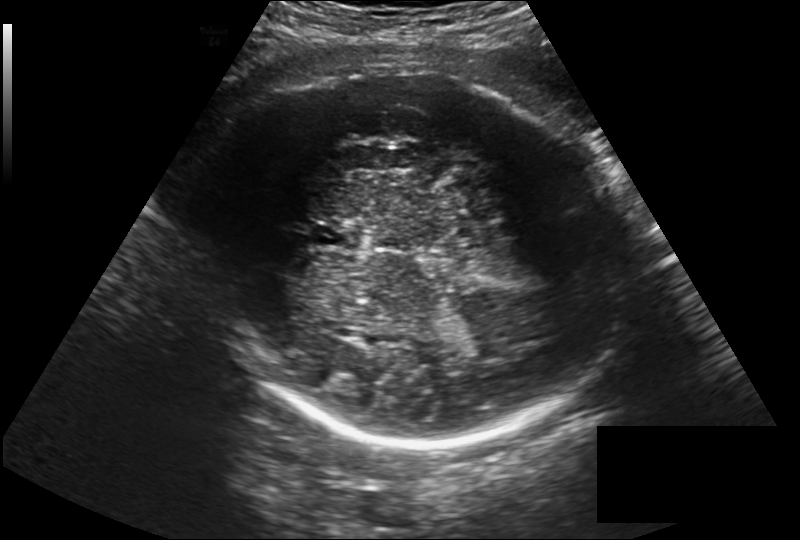
Fetal head ultrasound. Image width: 205.7 mm. Locate the fetal head.

Head: [210,74,626,446]